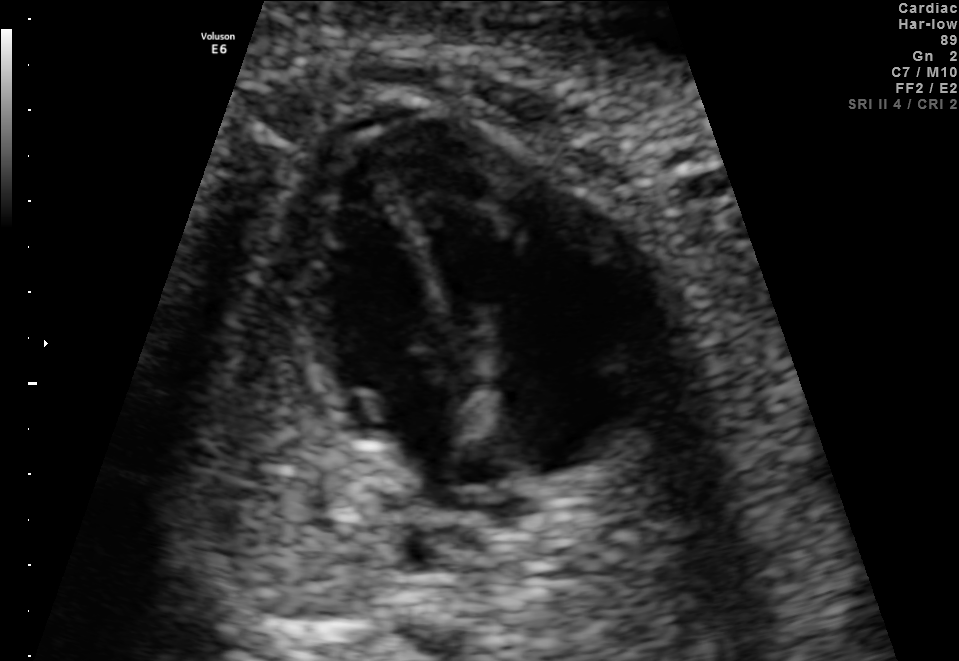
Which standard ultrasound plane is shown: fetal abdomen, fetal brain, fetal femur, fetal thorax, maternal cervix, or other? If it's fetal brain and one of the three standard brain planes (trans-thalamic, trans-cerebellum, trans-ventricular), name which.

Fetal thorax